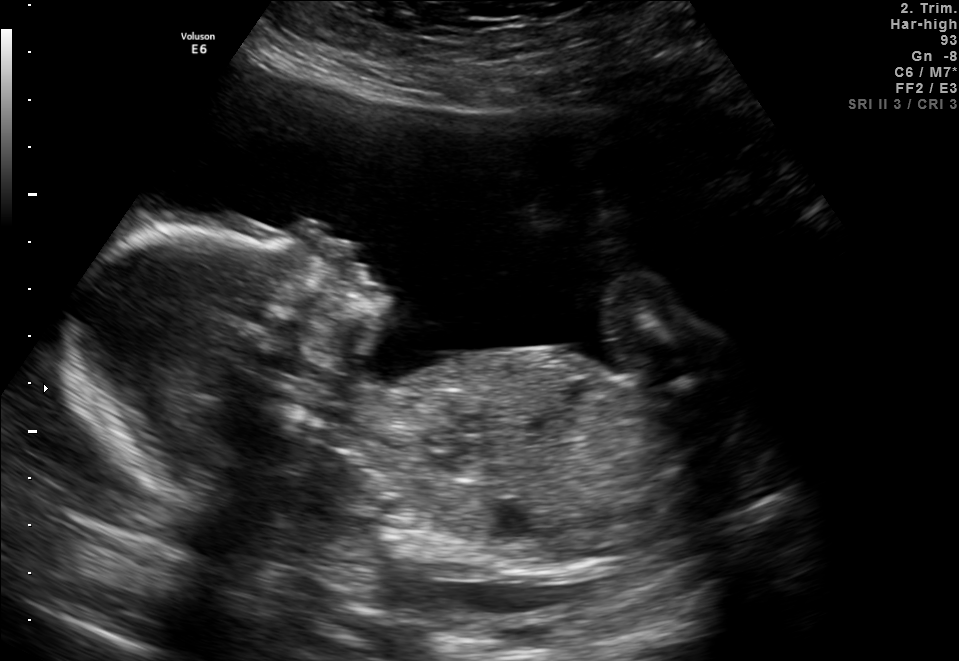
This is a 2D ultrasound frame. Does it show fetal abdomen, fetal brain, fetal femur, fetal thorax, maternal cervix, or other? If it's fetal brain and one of the three standard brain planes (trans-thalamic, trans-cerebellum, trans-ventricular), name which.

Other